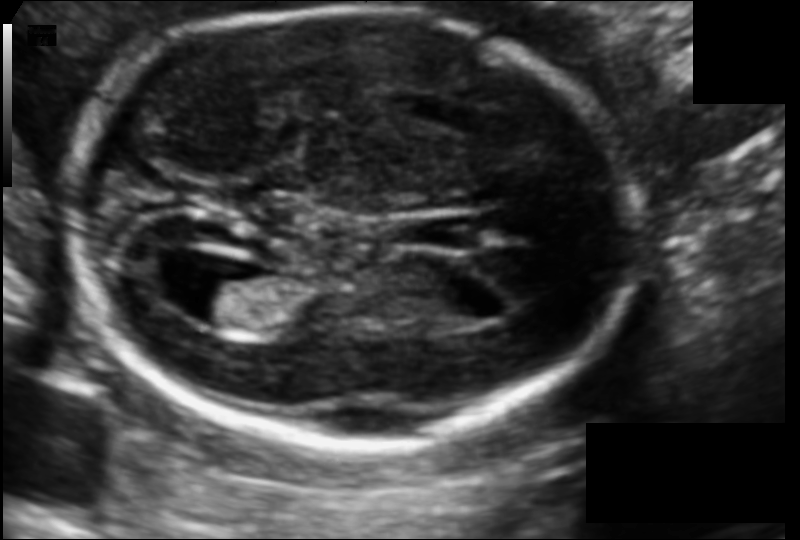
From this fetal ultrasound, estimate the head circumference (image width 83.9 mm).

Head circumference: 171.0 mm.